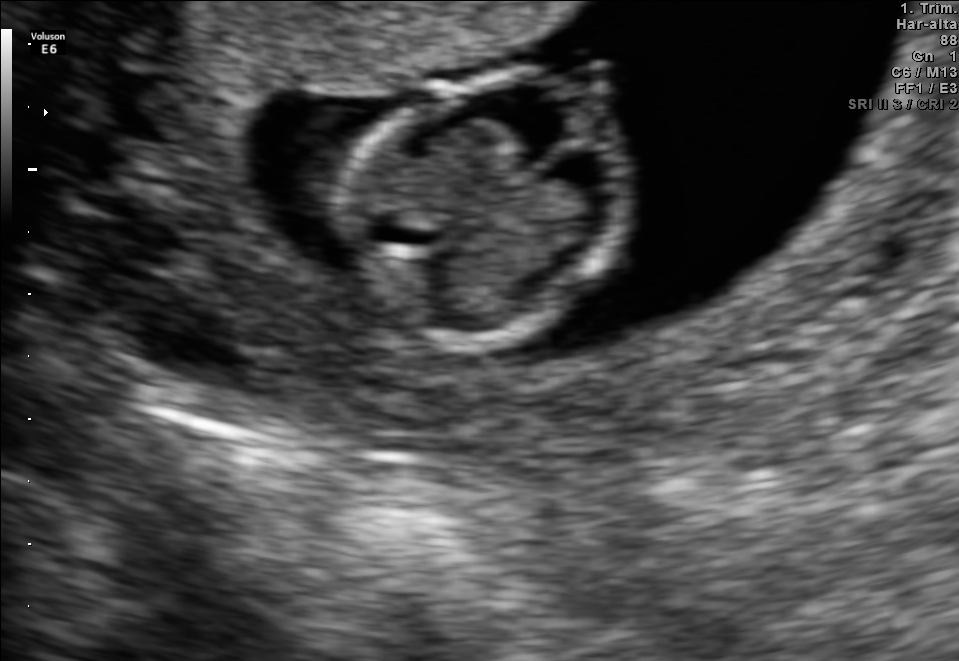
Identify the standard plane in this ultrasound image: fetal abdomen, fetal brain, fetal femur, fetal thorax, maternal cervix, or other. If it's fetal brain and one of the three standard brain planes (trans-thalamic, trans-cerebellum, trans-ventricular), name which.

Fetal brain (trans-thalamic plane)